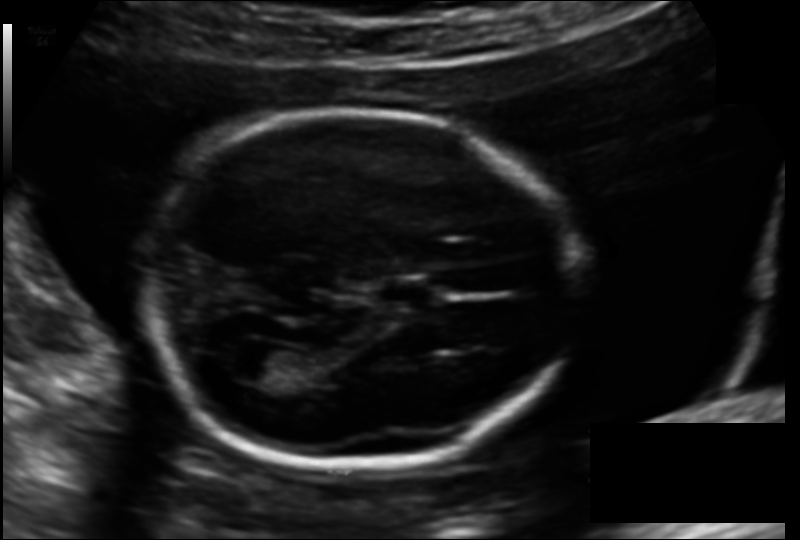
Measure the fetal head circumference shown in this ultrasound image. Image width: 109.9 mm.

Head circumference: 179.0 mm.